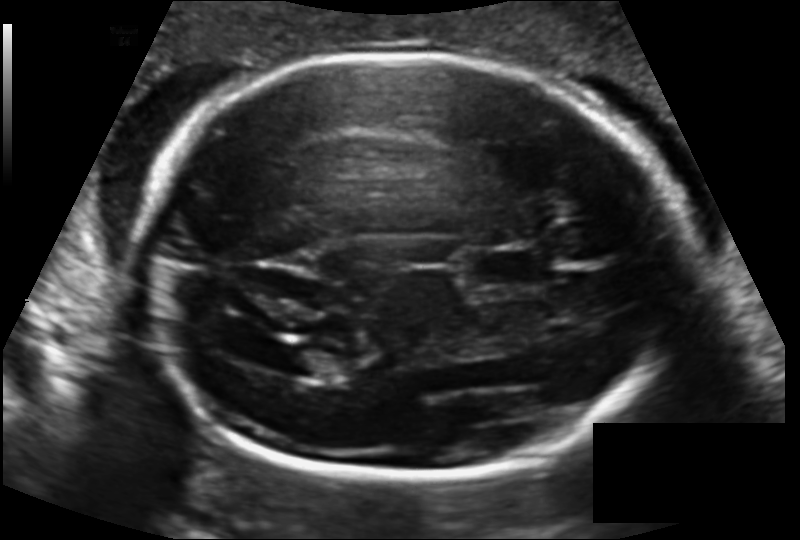
Fetal head ultrasound. Image width: 112.0 mm. Give [x1,y1,x2,y2] bounding boxes for each visible structure among: fetal head, CSP, LV.

Head: [135,53,682,479]
CSP: [467,243,551,294]
Lateral ventricle: [280,343,341,380]